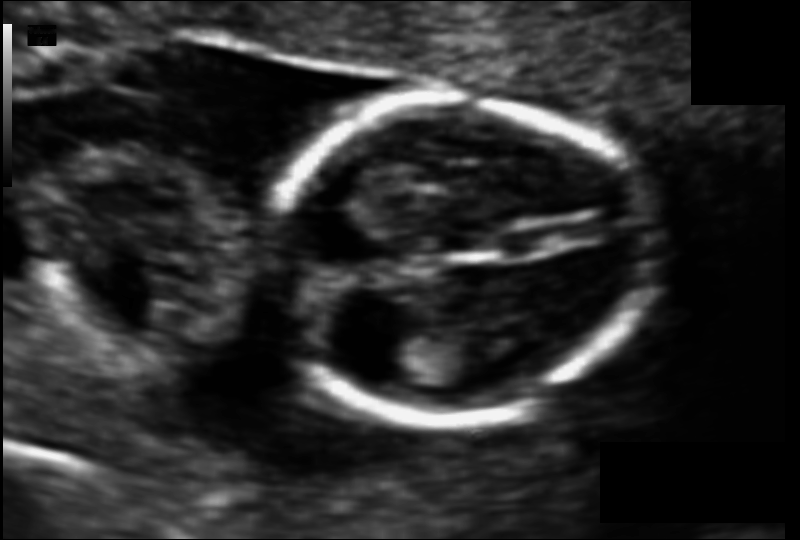
Fetal head ultrasound. Image width: 66.6 mm. Where is the fetal head?

Head bounding box: [262,100,655,419]